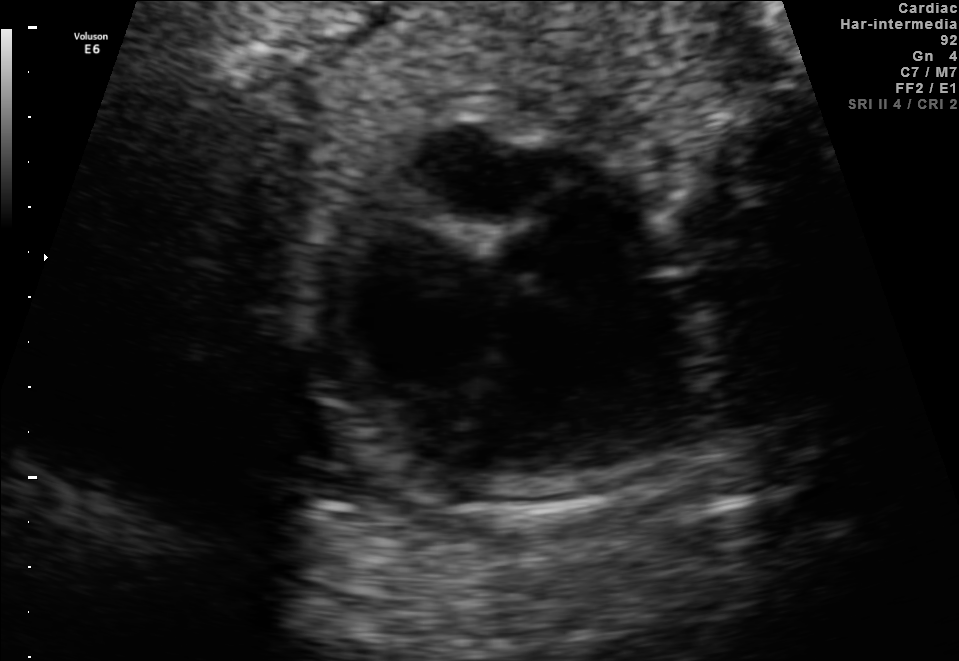
This is a 2D ultrasound frame. Does it show fetal abdomen, fetal brain, fetal femur, fetal thorax, maternal cervix, or other? If it's fetal brain and one of the three standard brain planes (trans-thalamic, trans-cerebellum, trans-ventricular), name which.

Fetal thorax